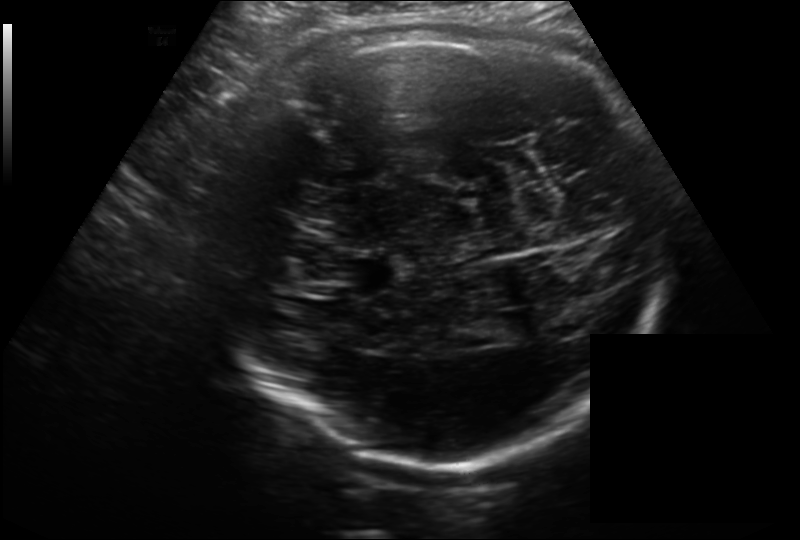
Fetal head ultrasound. Image width: 171.5 mm. Where is the fetal head?

Head bounding box: [218,16,664,459]